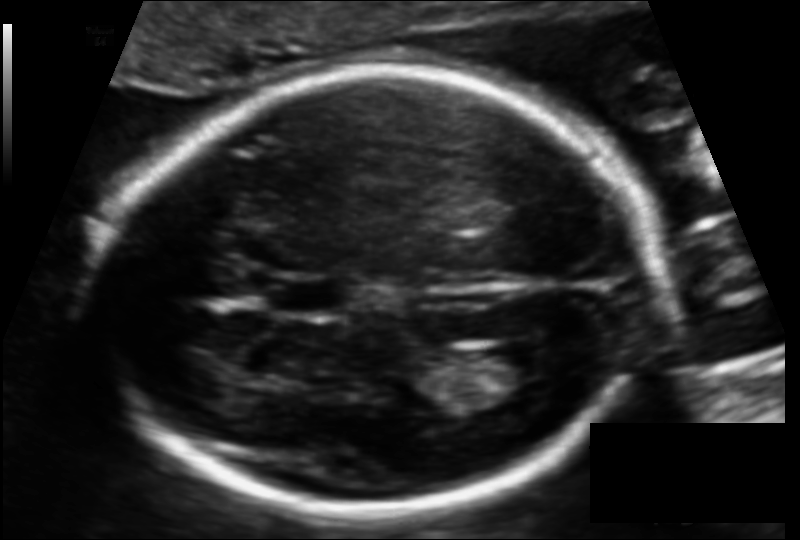
Fetal head ultrasound. Image width: 89.8 mm. Where is the cavum septum pellucidum?

CSP bounding box: [265,277,343,315]